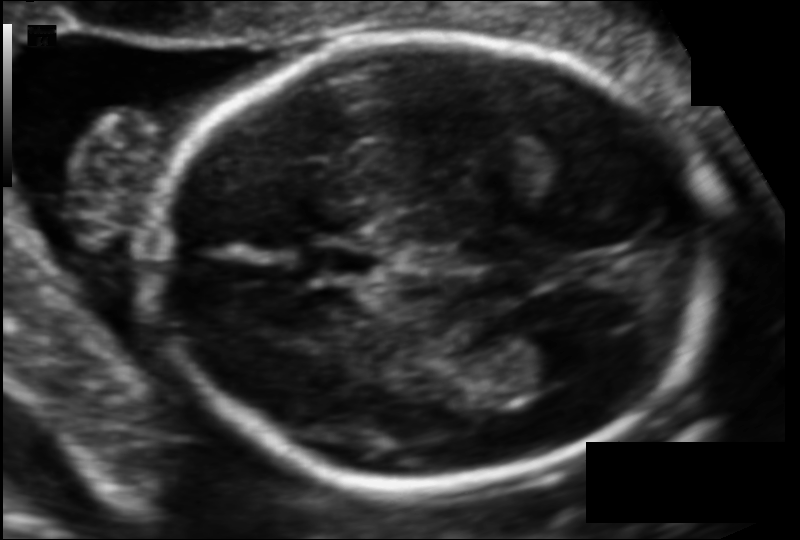
From this fetal ultrasound, estimate the head circumference (image width 81.4 mm).

Head circumference: 166.8 mm.